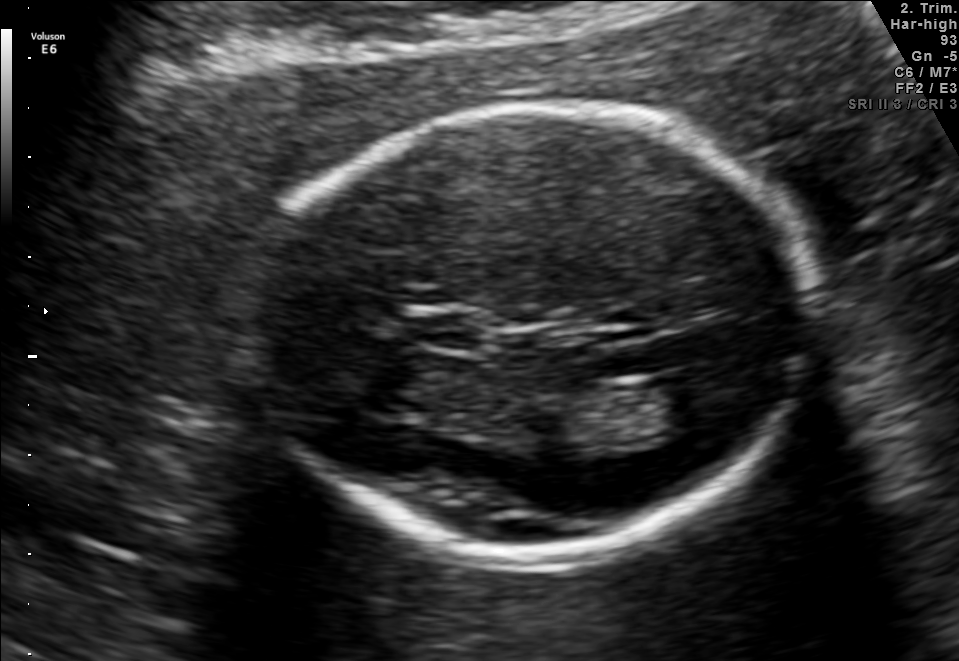
Fetal brain, trans-thalamic plane. Locate the fetal head and, if visible, the cavum septum pellucidum (CSP) and lateral ventricle (LV). Give bounding boxes as [x1,y1,x2,y2].

Head: [253,105,810,550]
CSP: [415,313,482,349]
Lateral ventricle: [604,370,714,444]